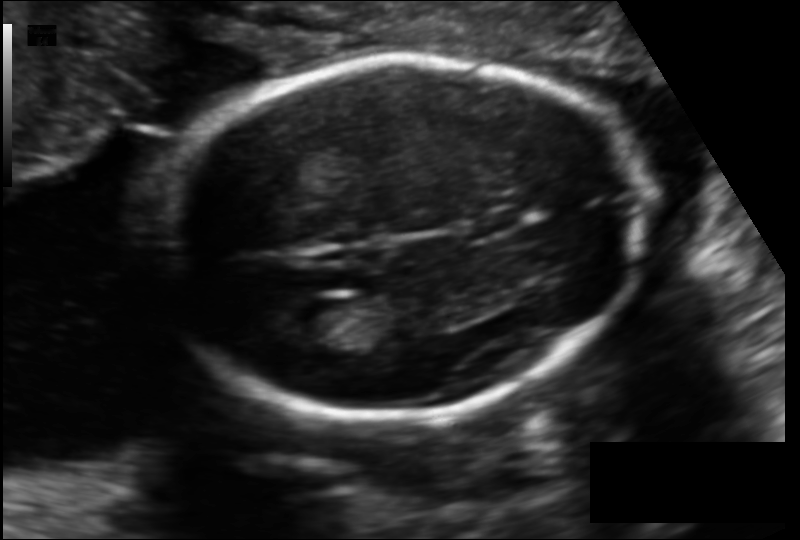
In this fetal head ultrasound, give the bounding box of the cavum septum pellucidum. Image width: 102.8 mm.

[460,201,527,244]